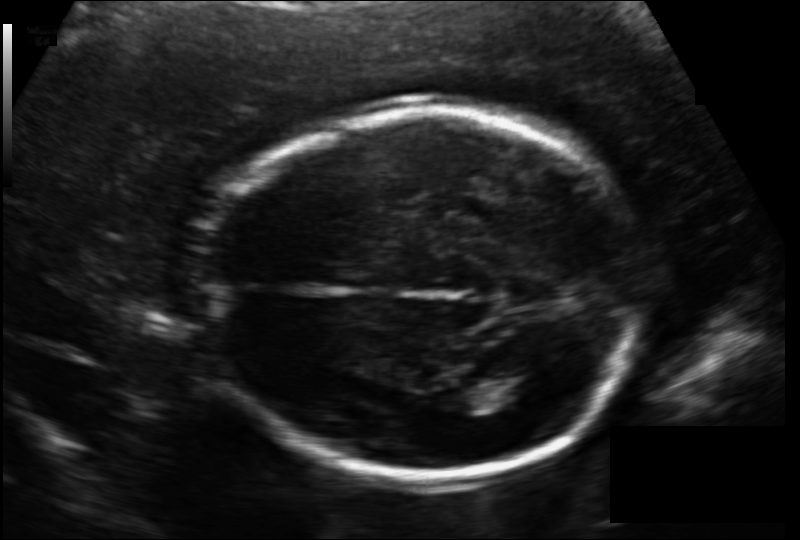
Fetal head ultrasound. Image width: 106.6 mm. Locate the lateral ventricle.

Lateral ventricle: [469,360,541,410]